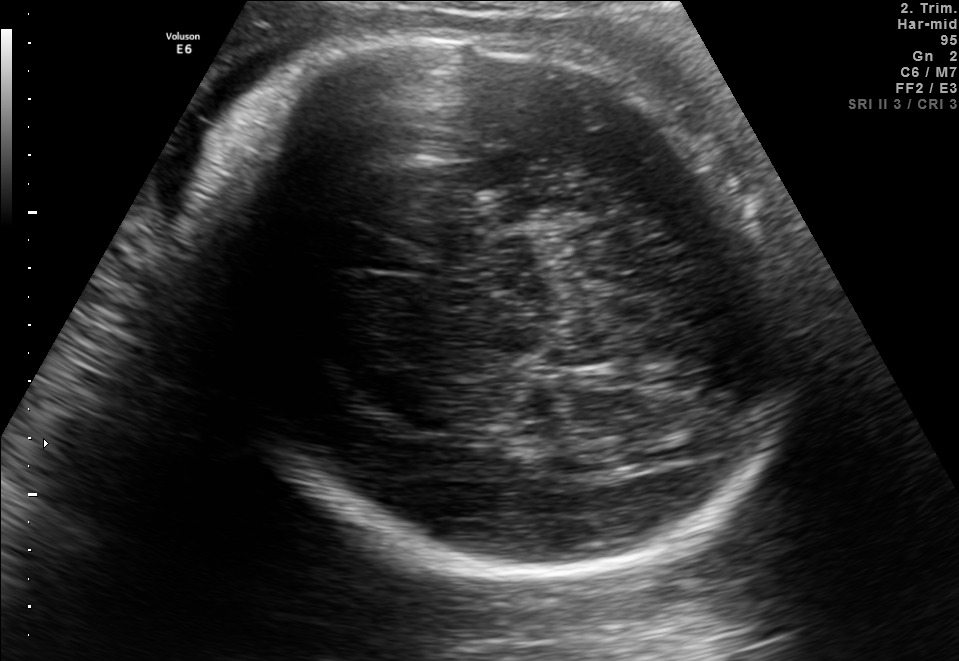
Fetal brain, trans-thalamic plane. Locate the fetal head.

Head: [196,23,777,586]